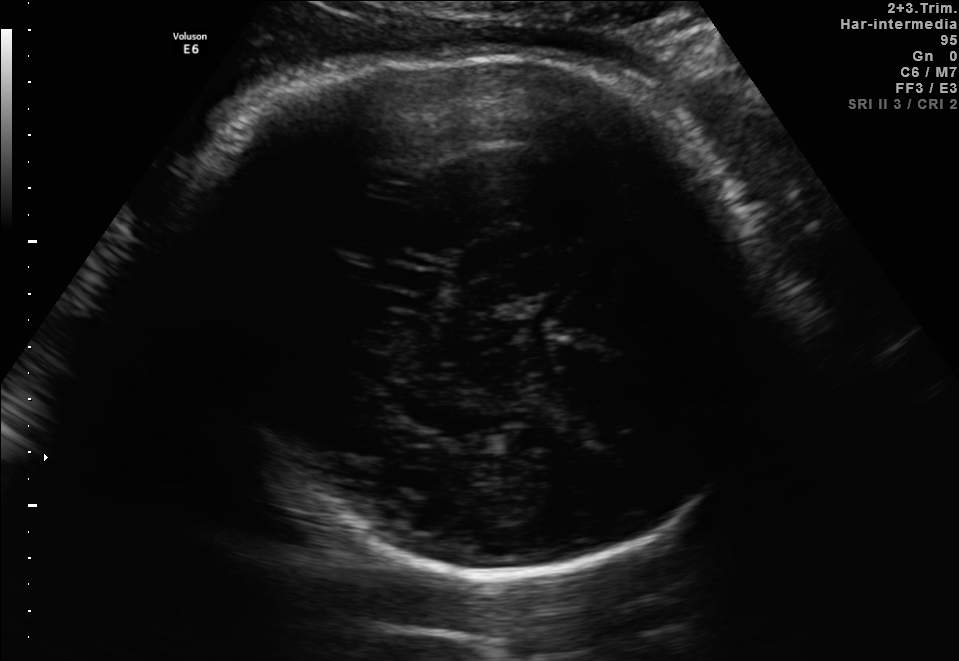
Fetal brain, trans-thalamic plane. Locate the fetal head and, if visible, the cavum septum pellucidum (CSP) and lateral ventricle (LV). Give bounding boxes as [x1,y1,x2,y2].

Head: [220,55,767,592]